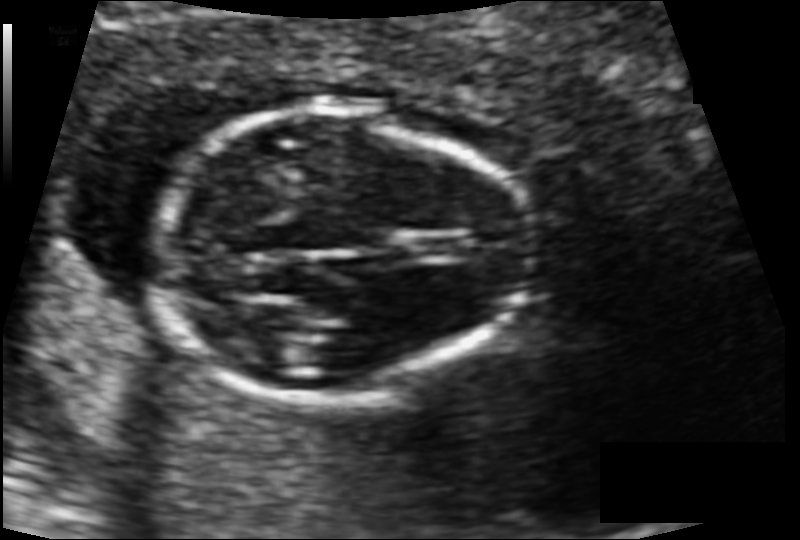
Fetal head ultrasound. Image width: 71.4 mm. Where is the fetal head?

Head bounding box: [152,101,536,399]